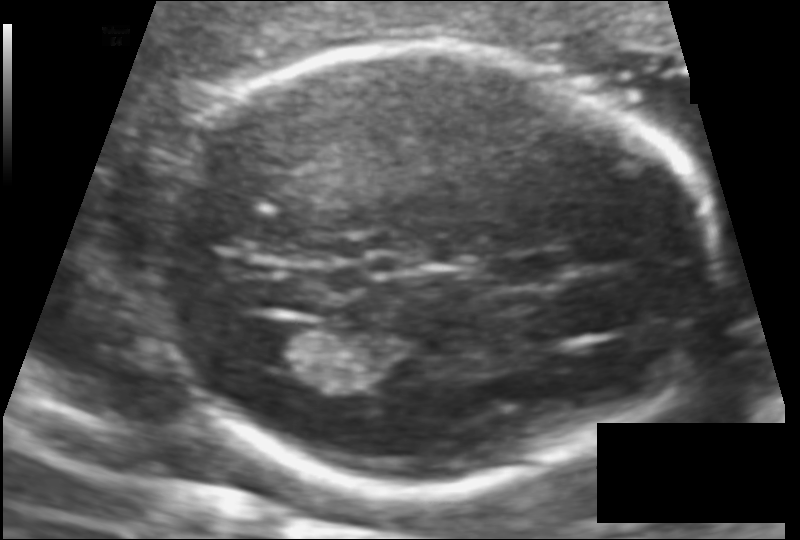
Fetal head ultrasound. Image width: 84.7 mm. Locate the fetal head.

Head: [151,48,717,489]